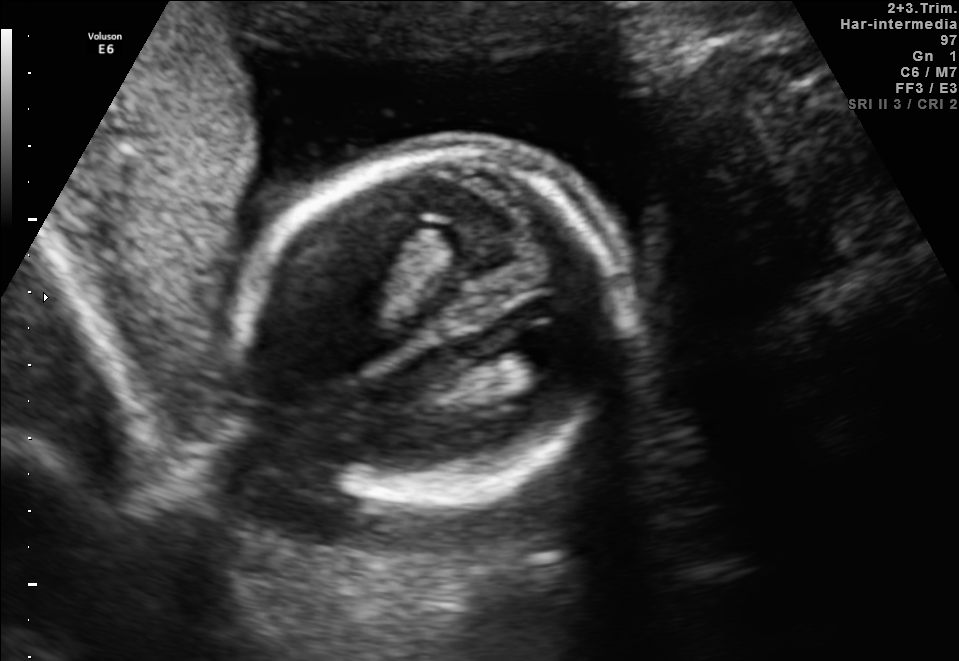
Fetal brain, trans-ventricular plane. Where is the fetal head?

Head bounding box: [228,134,653,513]